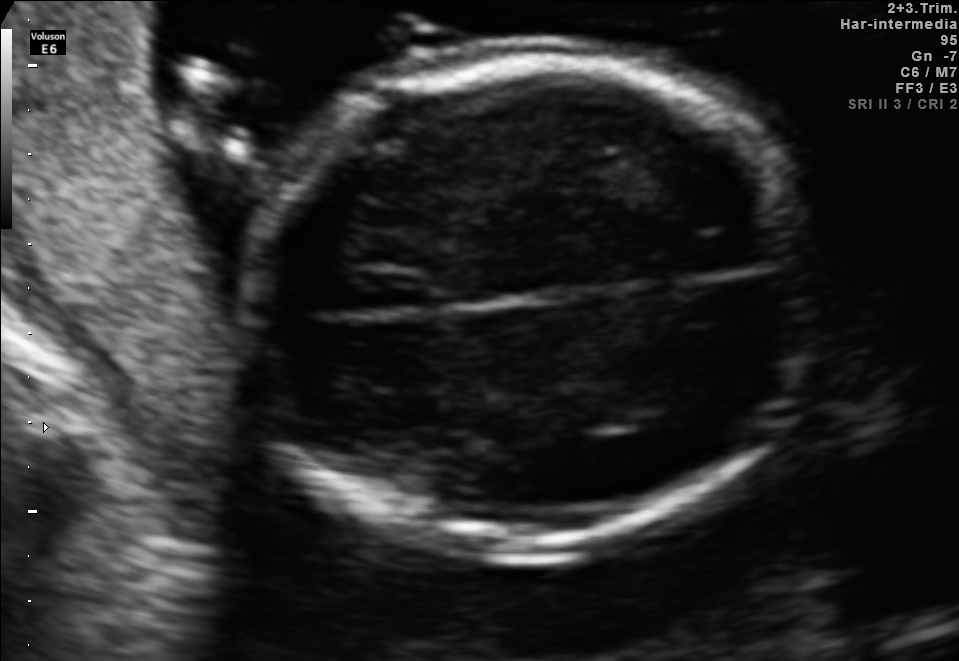
Fetal brain, trans-thalamic plane. Locate the fetal head.

Head: [260,54,813,545]